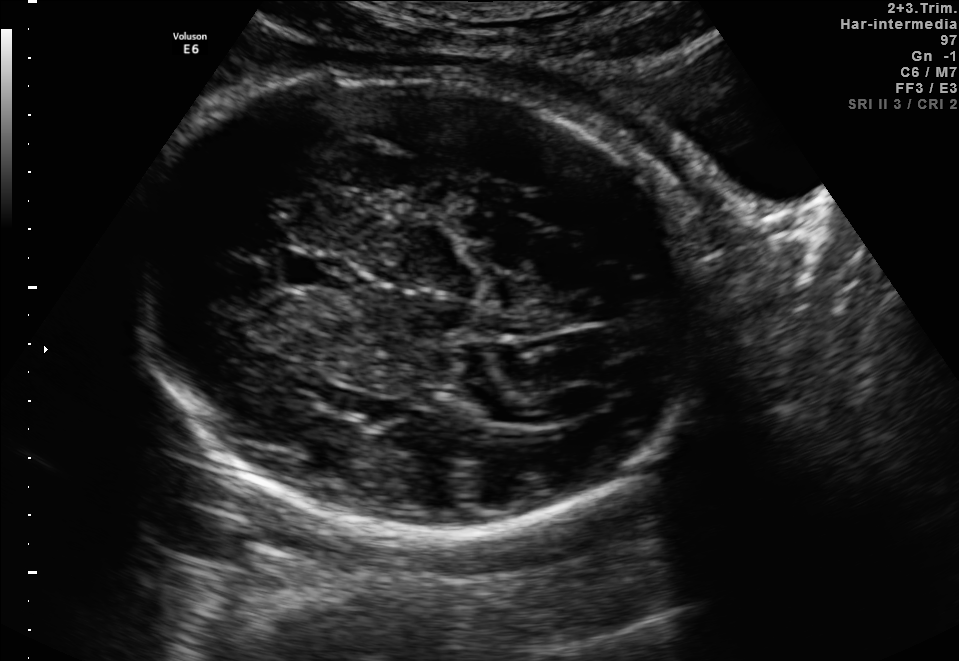
This is a 2D ultrasound frame. Does it show fetal abdomen, fetal brain, fetal femur, fetal thorax, maternal cervix, or other? If it's fetal brain and one of the three standard brain planes (trans-thalamic, trans-cerebellum, trans-ventricular), name which.

Fetal brain (trans-thalamic plane)